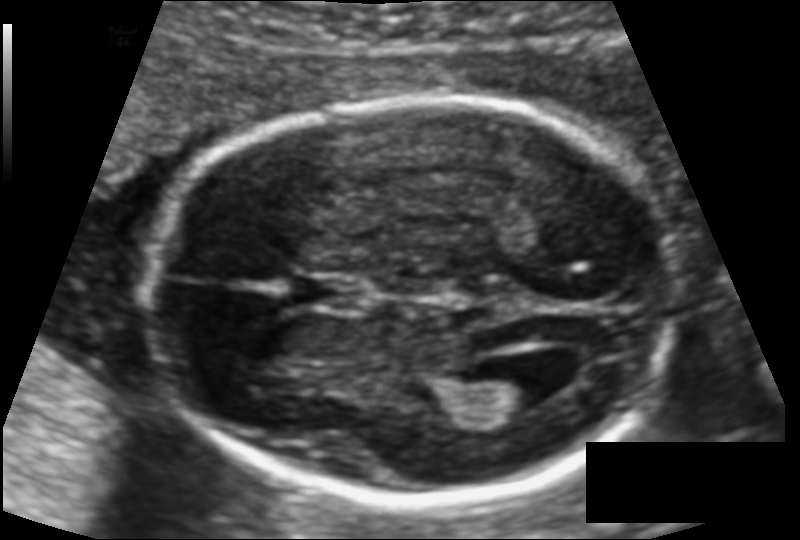
Fetal head ultrasound. Image width: 90.3 mm. Locate the fetal head and, if visible, the cavum septum pellucidum (CSP) and lateral ventricle (LV). Give bounding boxes as [x1,y1,x2,y2].

Head: [148,96,679,498]
CSP: [292,275,364,310]
Lateral ventricle: [469,356,553,424]